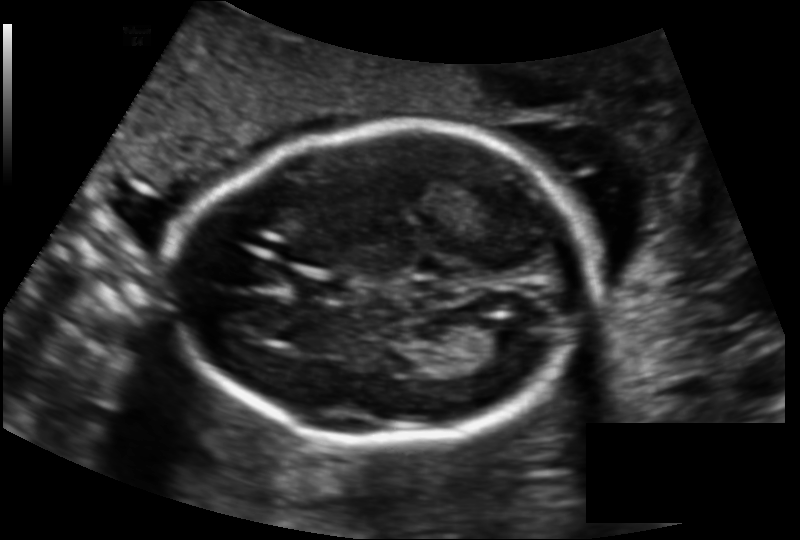
From this fetal ultrasound, estimate the head circumference (image width 109.7 mm).

Head circumference: 165.7 mm.